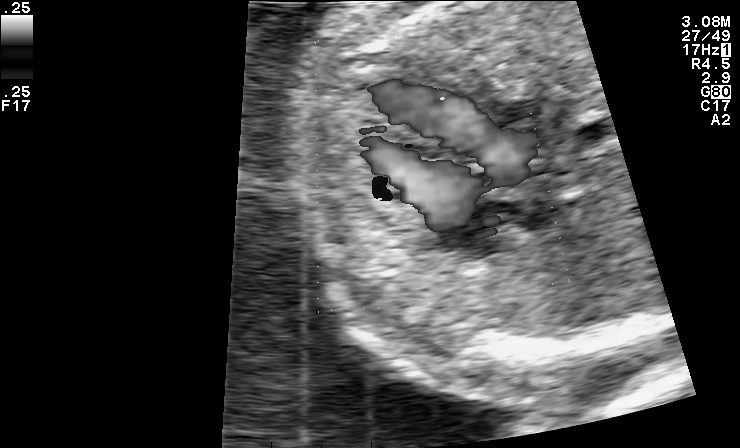
Identify the standard plane in this ultrasound image: fetal abdomen, fetal brain, fetal femur, fetal thorax, maternal cervix, or other. If it's fetal brain and one of the three standard brain planes (trans-thalamic, trans-cerebellum, trans-ventricular), name which.

Other